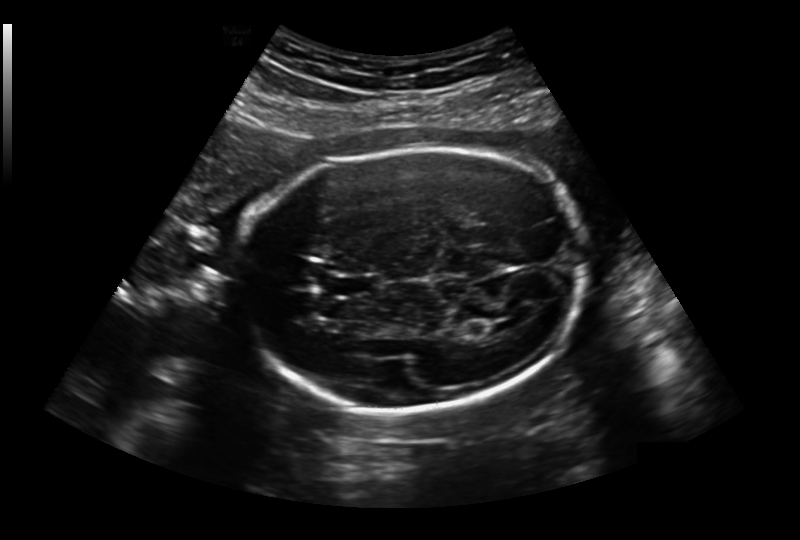
Fetal head ultrasound. Image width: 188.7 mm. Where is the cavum septum pellucidum?

CSP bounding box: [333,273,376,296]